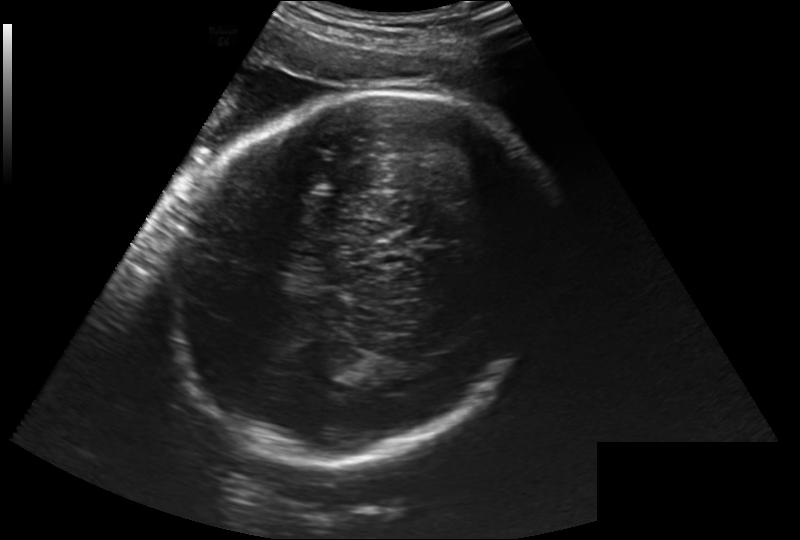
Fetal head ultrasound. Image width: 208.2 mm. Locate the fetal head and, if visible, the cavum septum pellucidum (CSP) and lateral ventricle (LV). Give bounding boxes as [x1,y1,x2,y2].

Head: [174,88,541,463]